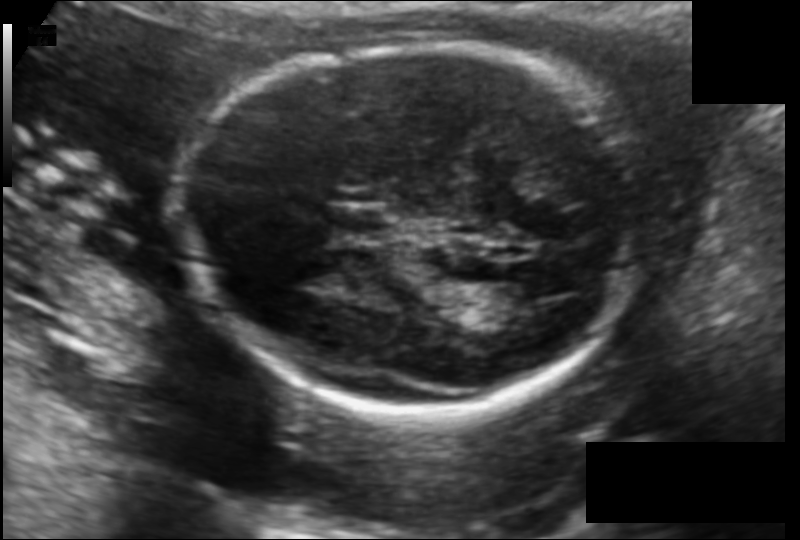
Fetal head ultrasound. Image width: 98.5 mm. Where is the cavum septum pellucidum?

CSP bounding box: [331,207,387,241]